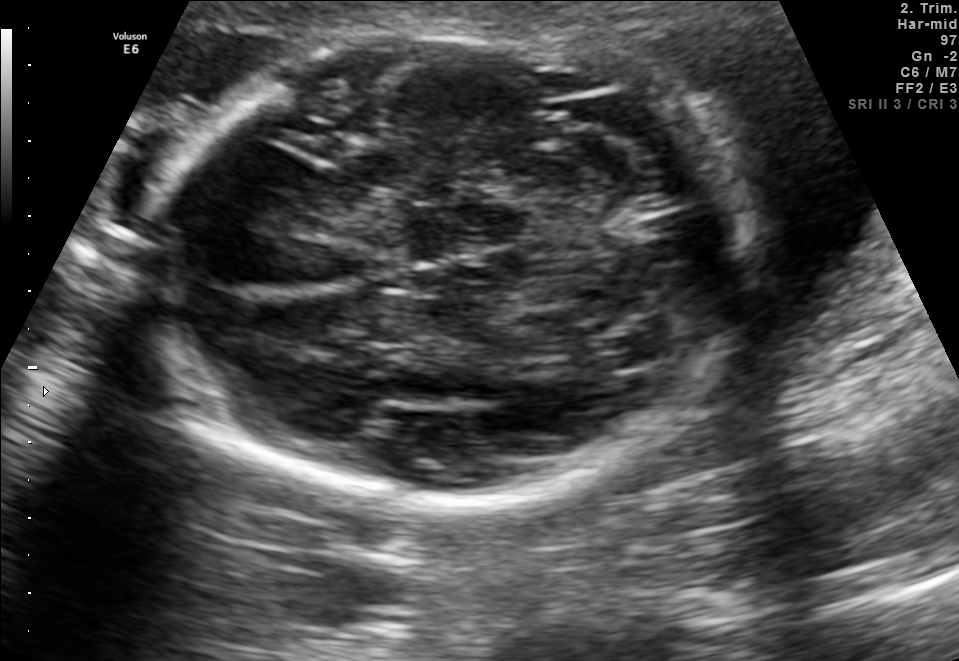
Fetal brain, trans-thalamic plane. Give [x1,y1,x2,y2] bounding boxes for each visible structure among: fetal head, CSP, LV.

Head: [140,31,753,496]